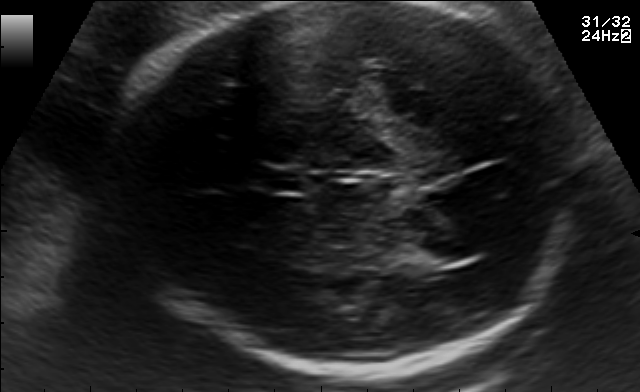
Fetal brain, trans-thalamic plane. Locate the fetal head.

Head: [118,2,593,375]